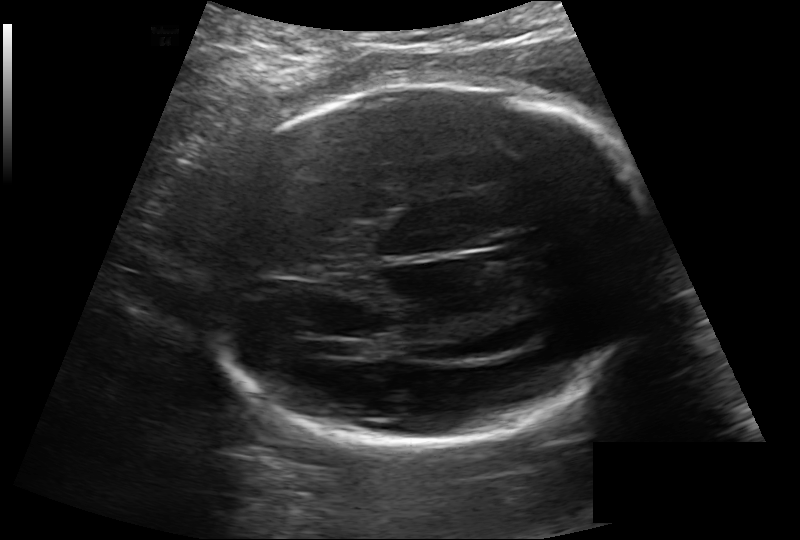
Fetal head ultrasound. Image width: 151.0 mm. Give [x1,y1,x2,y2] bounding boxes for each visible structure among: fetal head, CSP, LV.

Head: [206,85,654,445]